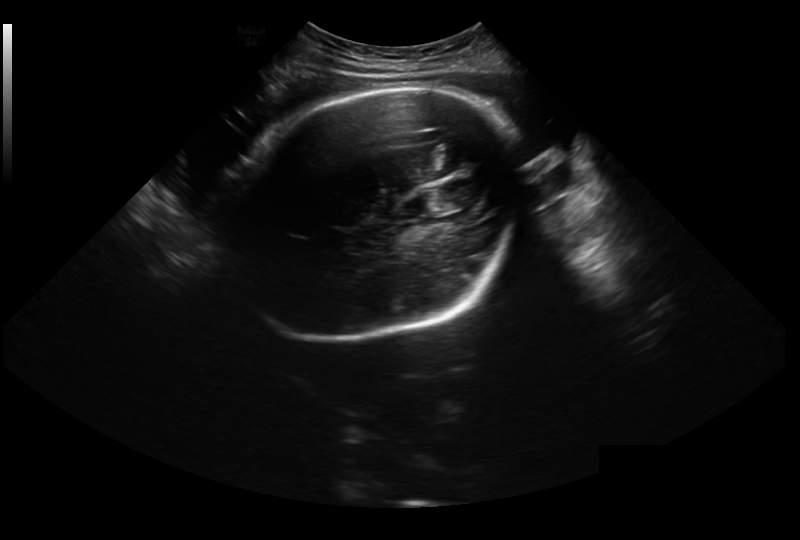
In this fetal head ultrasound, give the bounding box of the fetal head. Image width: 260.9 mm.

[220,85,523,342]